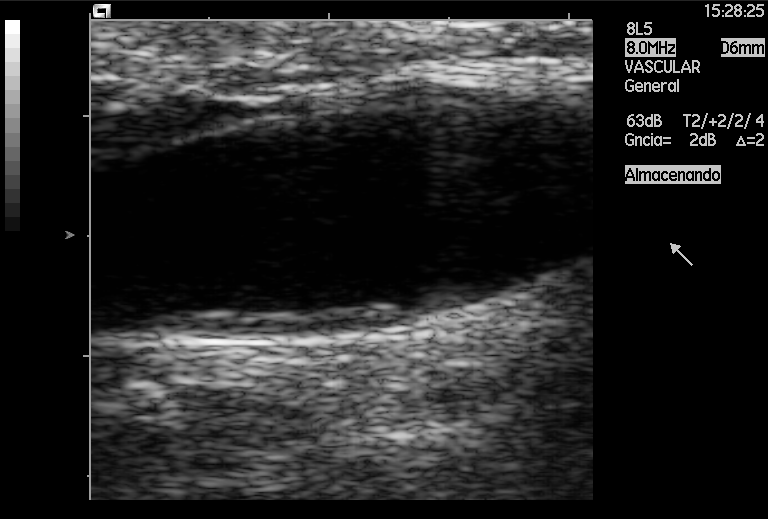
Classify this ultrasound image as one of these — fetal abdomen, fetal brain, fetal femur, fetal thorax, maternal cervix, or other. If it's fetal brain and one of the three standard brain planes (trans-thalamic, trans-cerebellum, trans-ventricular), name which.

Other